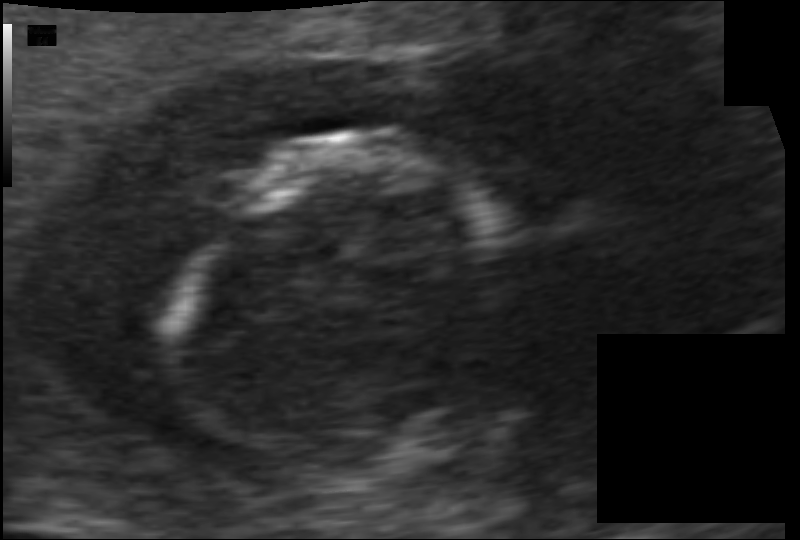
What is the fetal head circumference? Image width is 55.9 mm.

77.8 mm